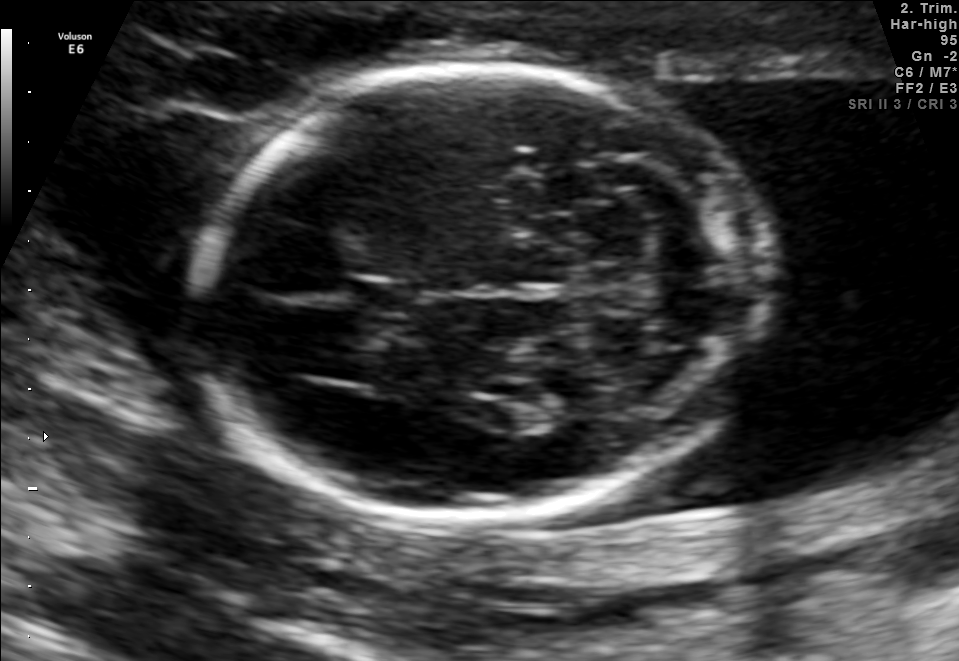
Fetal brain, trans-cerebellum plane. Locate the cavum septum pellucidum.

CSP: [355,277,412,317]